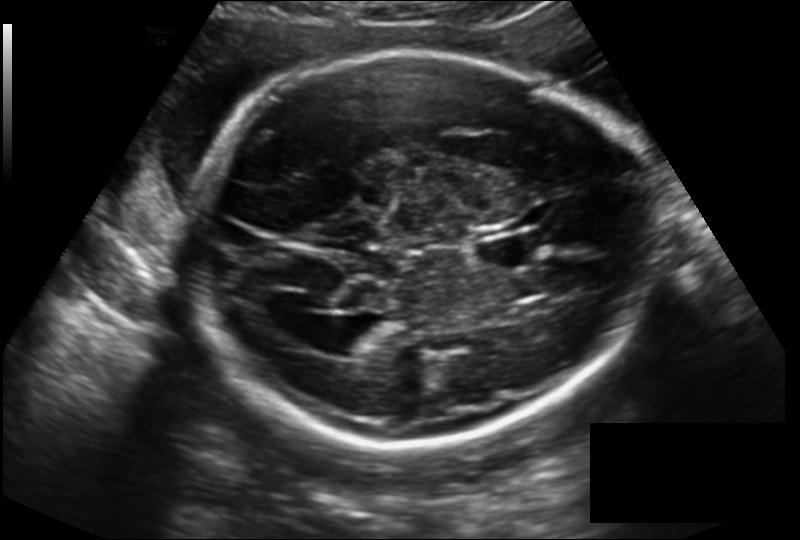
In this fetal head ultrasound, give the bounding box of the cavum septum pellucidum. Image width: 155.0 mm.

[473,225,546,277]